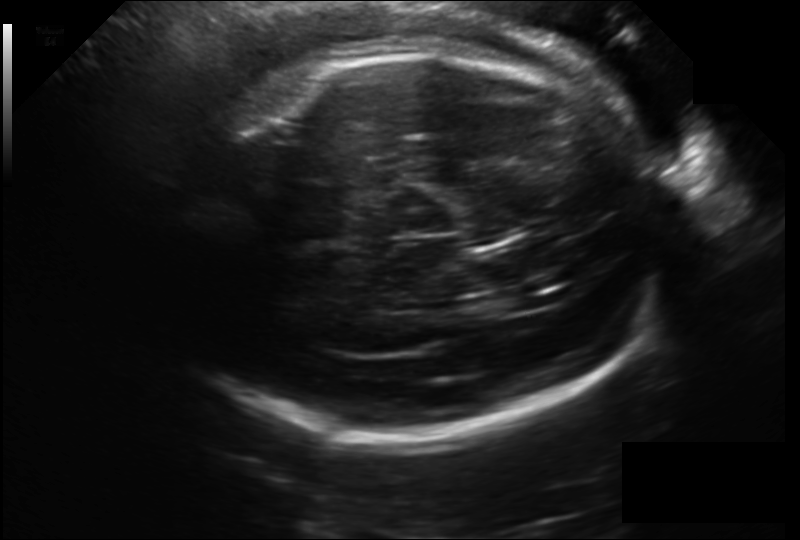
What is the fetal head circumference? Image width is 162.0 mm.

289.5 mm